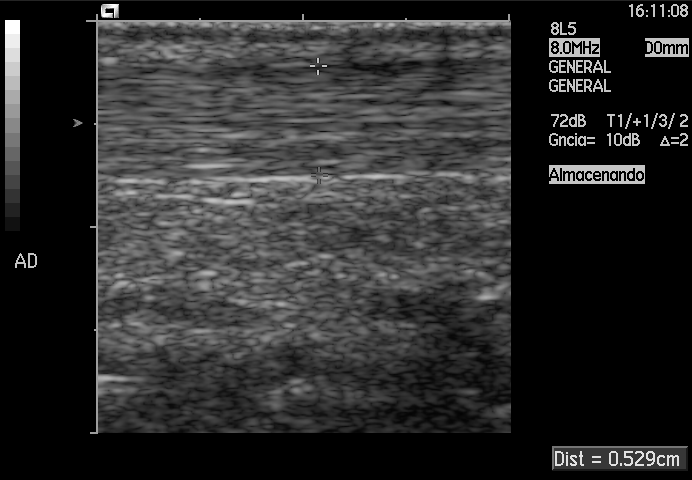
Identify the standard plane in this ultrasound image: fetal abdomen, fetal brain, fetal femur, fetal thorax, maternal cervix, or other. If it's fetal brain and one of the three standard brain planes (trans-thalamic, trans-cerebellum, trans-ventricular), name which.

Other